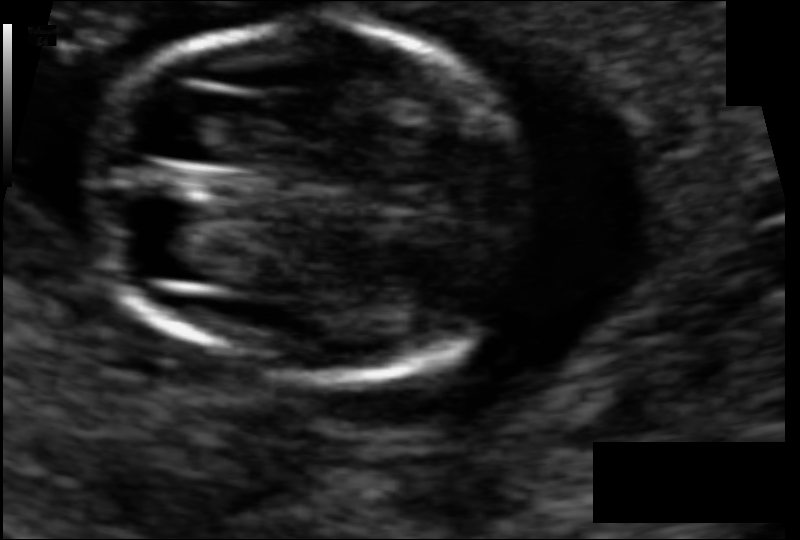
In this fetal head ultrasound, give bounding boxes for the head outline, cavum septum pellucidum (CSP), and lateral ventricle (LV), where visible. Image width: 48.6 mm.

Head: [93,21,542,383]